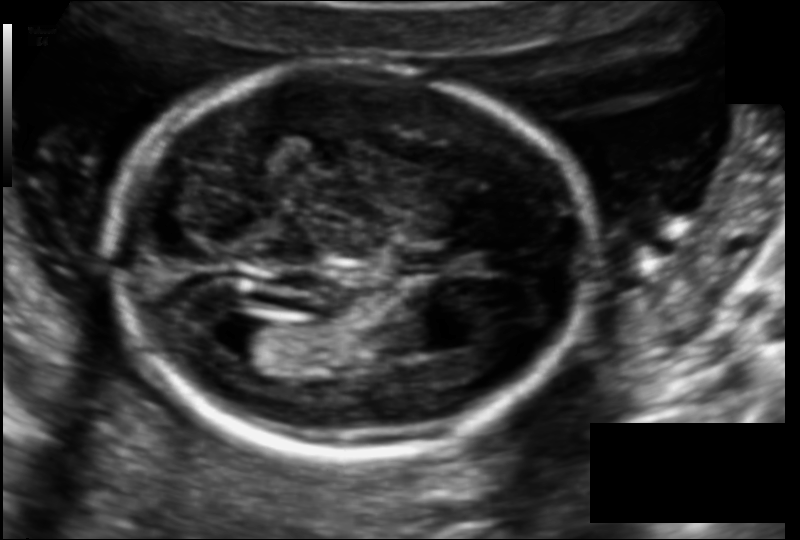
In this fetal head ultrasound, give the bounding box of the fetal head. Image width: 91.5 mm.

[111,63,594,454]